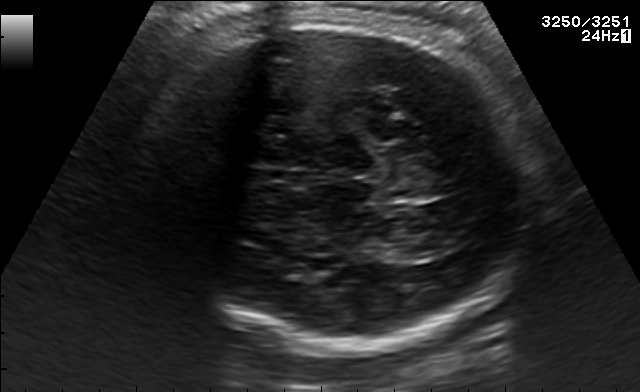
Fetal brain, trans-thalamic plane. Locate the fetal head and, if visible, the cavum septum pellucidum (CSP) and lateral ventricle (LV). Give bounding boxes as [x1,y1,x2,y2].

Head: [143,20,533,349]